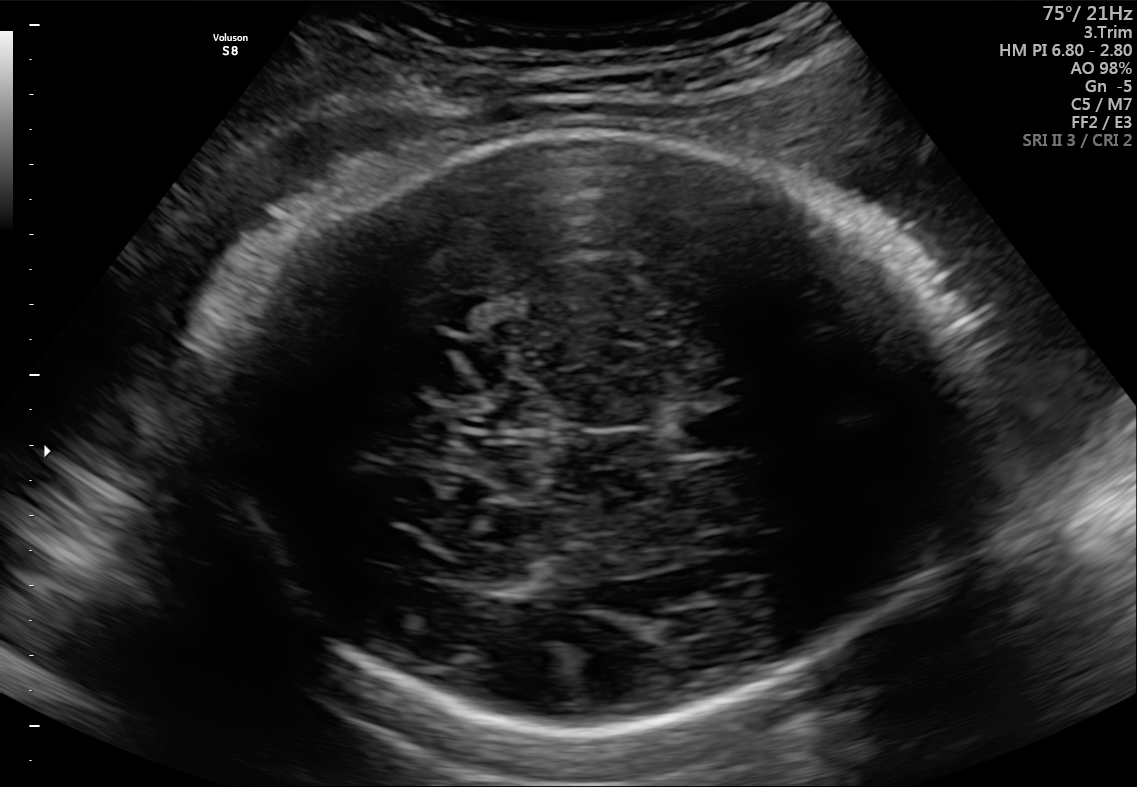
Fetal brain, trans-thalamic plane. Locate the cavum septum pellucidum.

CSP: [671,404,752,454]